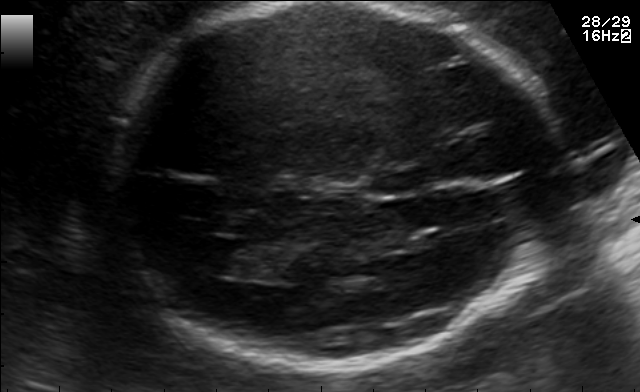
In this fetal brain, trans-ventricular plane, give the bounding box of the fetal head.

[89,2,581,378]